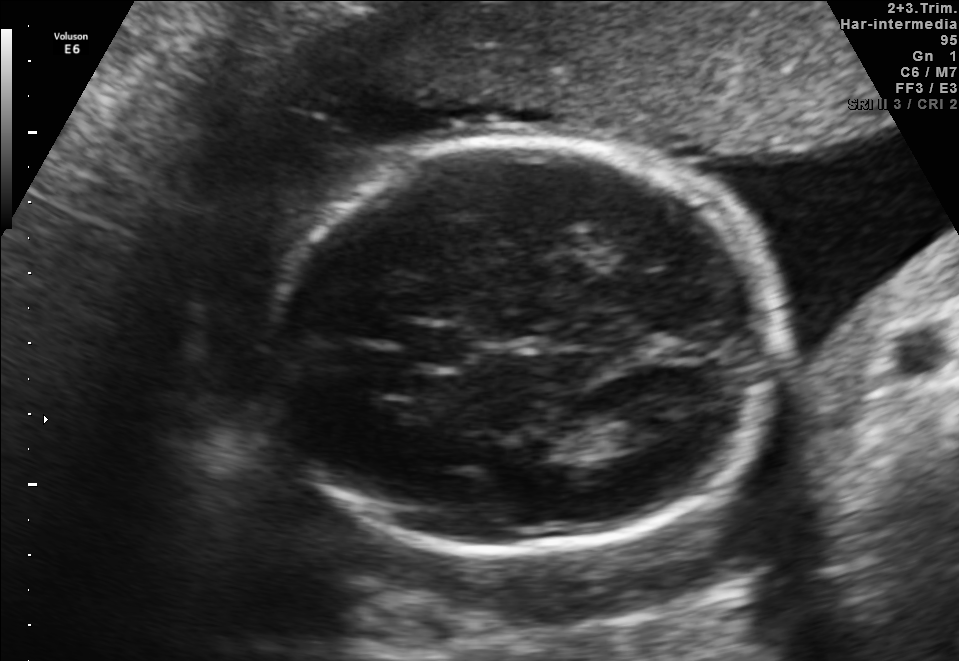
In this fetal brain, trans-thalamic plane, give the bounding box of the lateral ventricle.

[606,404,678,454]